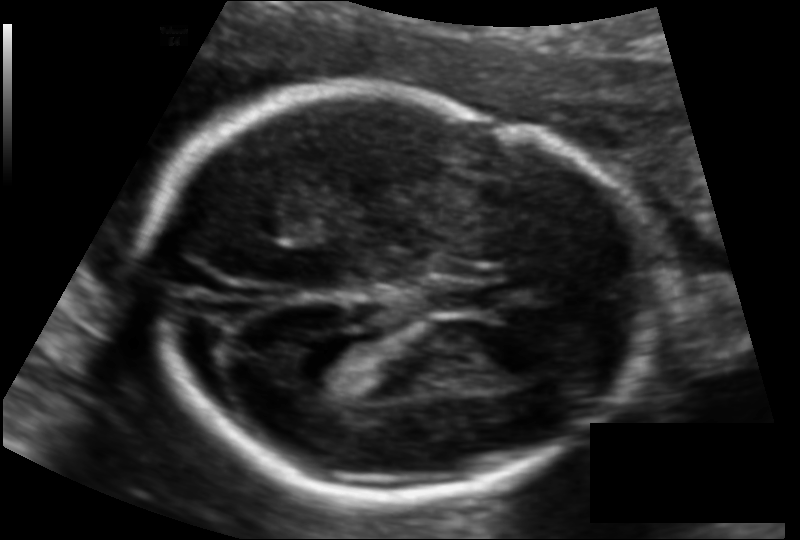
Fetal head ultrasound. Image width: 93.9 mm. Locate the cavum septum pellucidum.

CSP: [429,278,500,315]